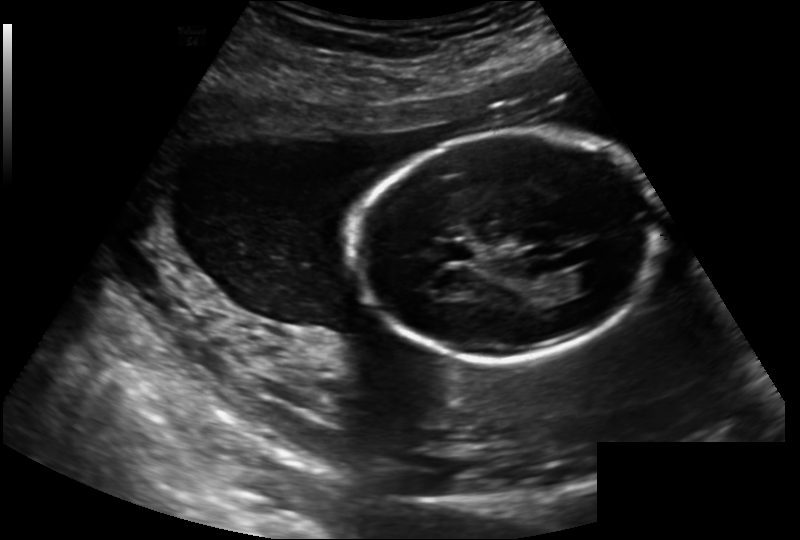
In this fetal head ultrasound, give the bounding box of the fetal head. Image width: 161.7 mm.

[354,131,665,359]